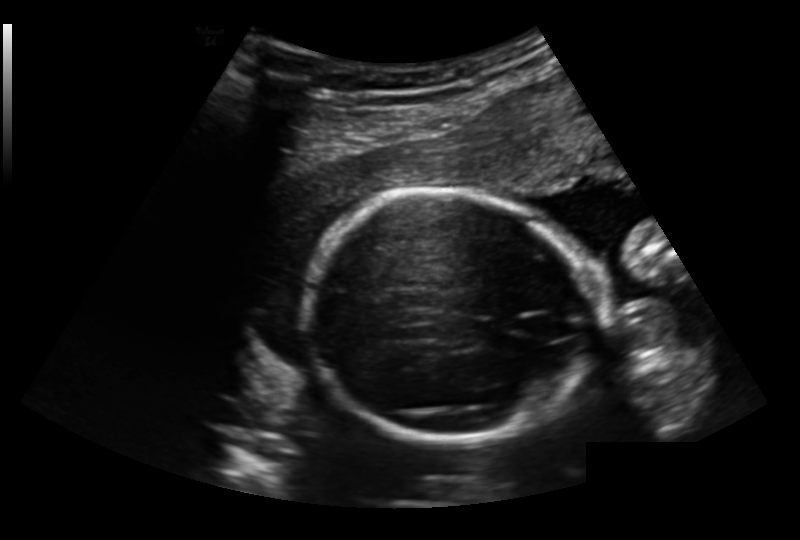
Estimate the fetal head circumference from this 2D ultrasound.

Head circumference: 169.4 mm (image width 152.5 mm).